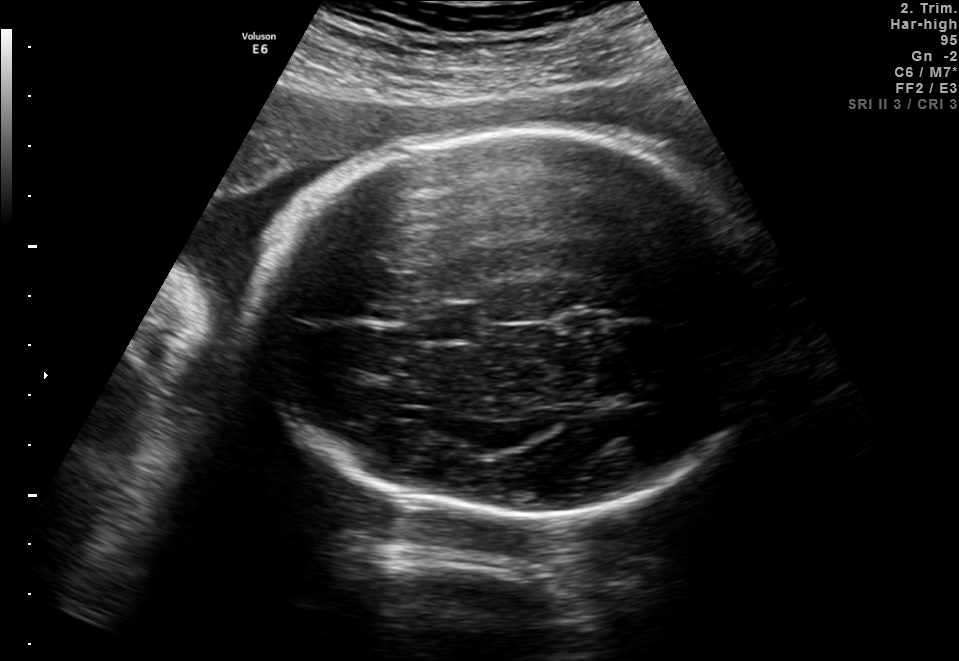
Fetal brain, trans-thalamic plane. Where is the fetal head?

Head bounding box: [252,128,775,517]